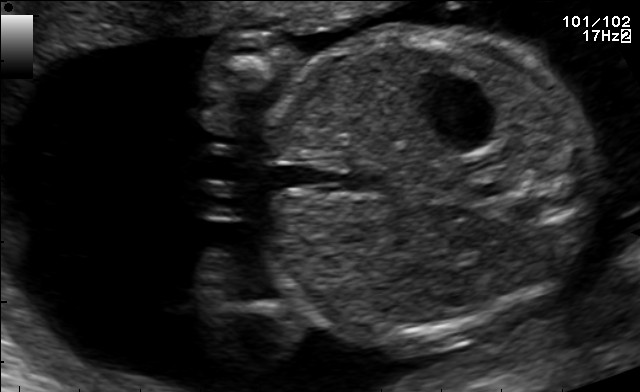
Which standard ultrasound plane is shown: fetal abdomen, fetal brain, fetal femur, fetal thorax, maternal cervix, or other? If it's fetal brain and one of the three standard brain planes (trans-thalamic, trans-cerebellum, trans-ventricular), name which.

Fetal abdomen